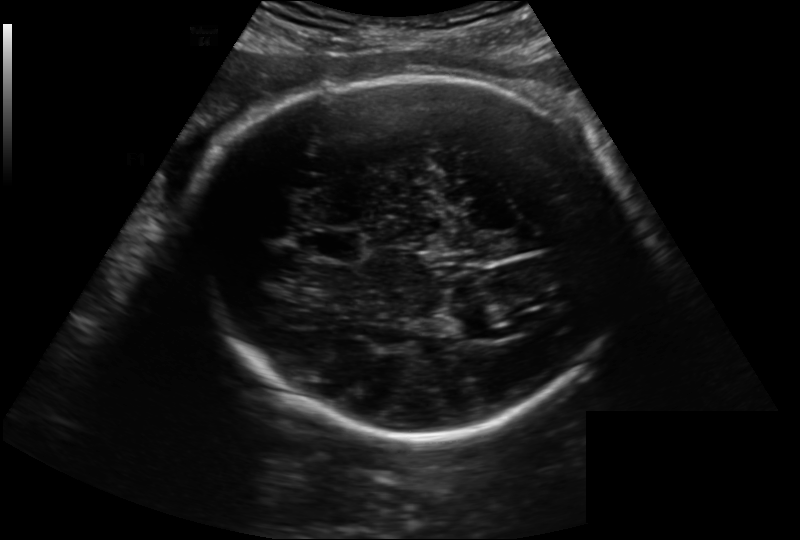
In this fetal head ultrasound, give the bounding box of the lateral ventricle. Image width: 177.3 mm.

[488,313,537,344]